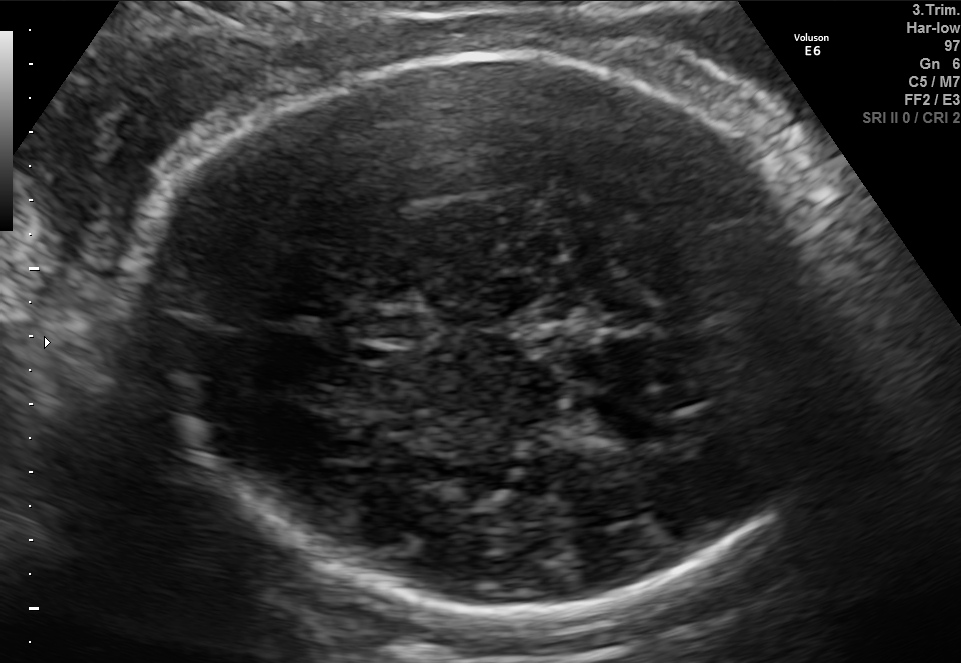
Fetal brain, trans-thalamic plane. Give [x1,y1,x2,y2] bounding boxes for each visible structure among: fetal head, CSP, LV.

Head: [133,52,846,615]
CSP: [355,308,420,344]